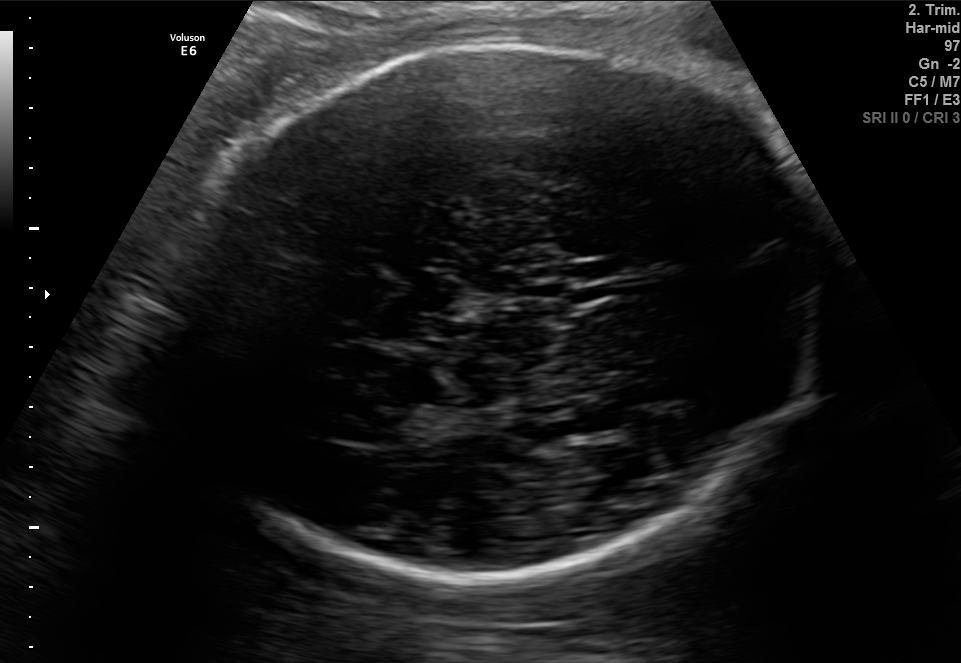
This is a 2D ultrasound frame. Does it show fetal abdomen, fetal brain, fetal femur, fetal thorax, maternal cervix, or other? If it's fetal brain and one of the three standard brain planes (trans-thalamic, trans-cerebellum, trans-ventricular), name which.

Fetal brain (trans-thalamic plane)